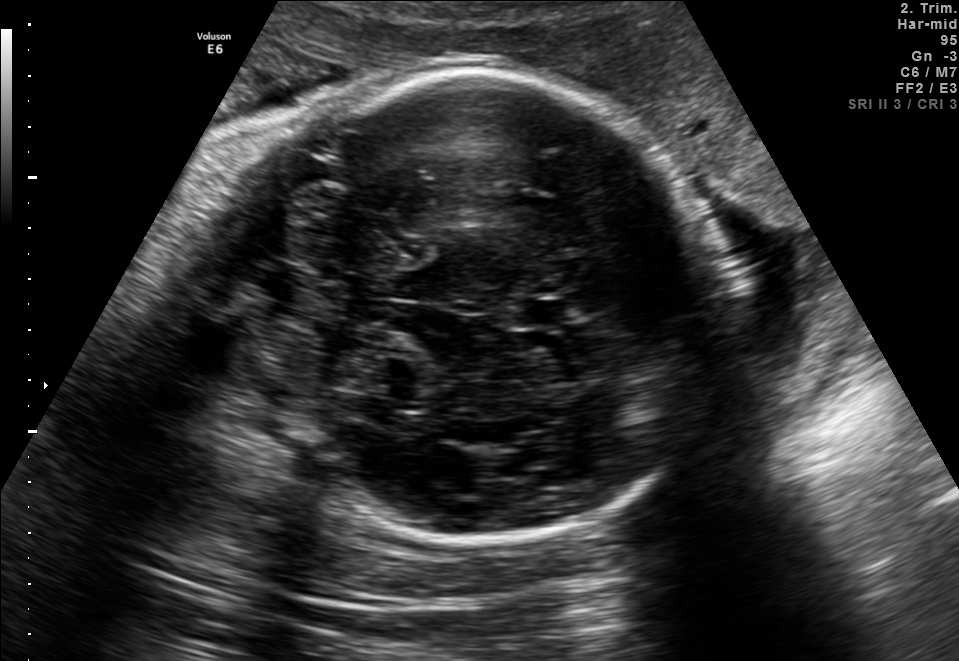
Fetal brain, trans-cerebellum plane. Locate the fetal head.

Head: [214,68,727,539]